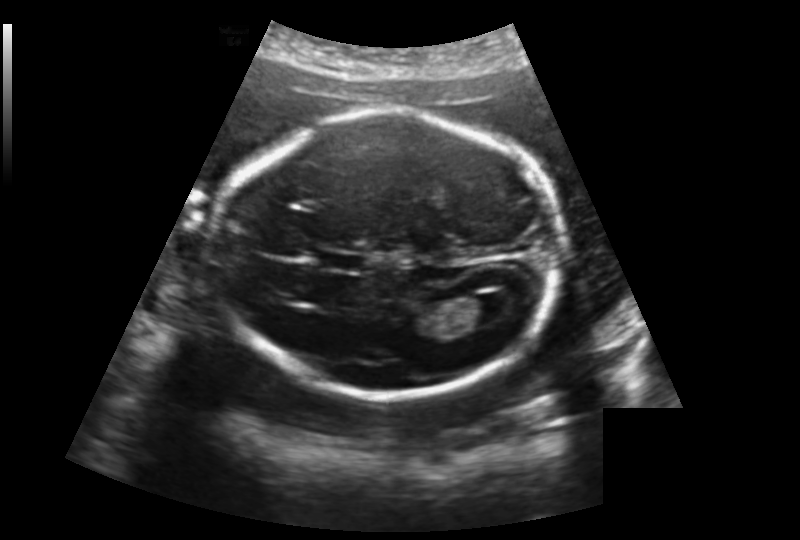
In this fetal head ultrasound, give the bounding box of the cavum septum pellucidum. Image width: 150.3 mm.

[315,248,368,276]